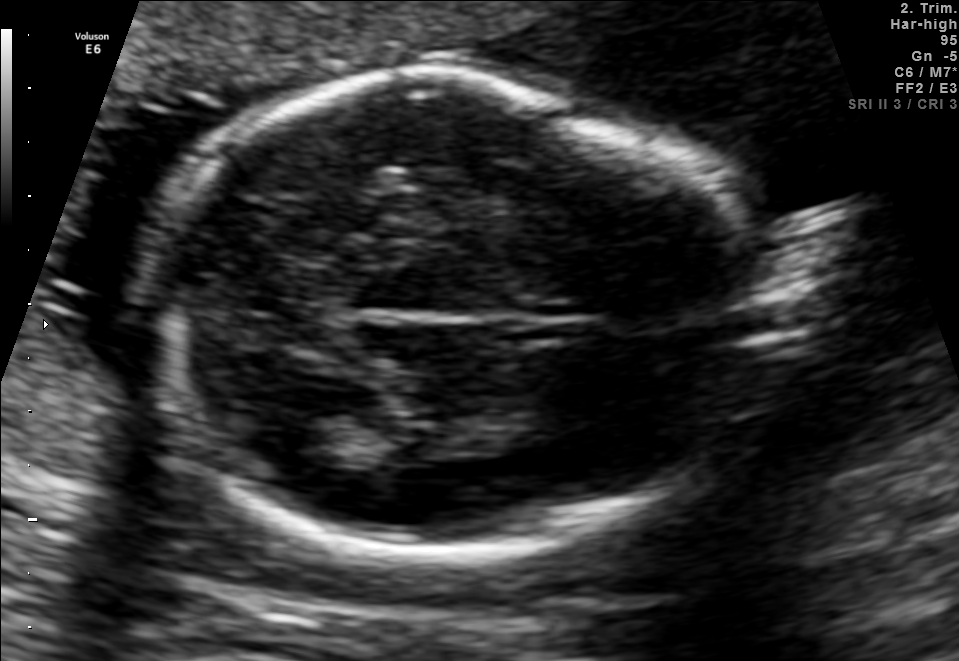
In this fetal brain, trans-thalamic plane, give bounding boxes for the head outline, cavum septum pellucidum (CSP), and lateral ventricle (LV), where visible.

Head: [149,72,754,547]